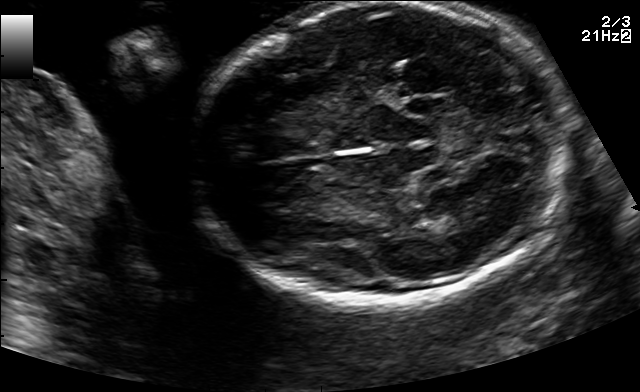
Fetal brain, trans-thalamic plane. Where is the fetal head?

Head bounding box: [192,3,573,301]